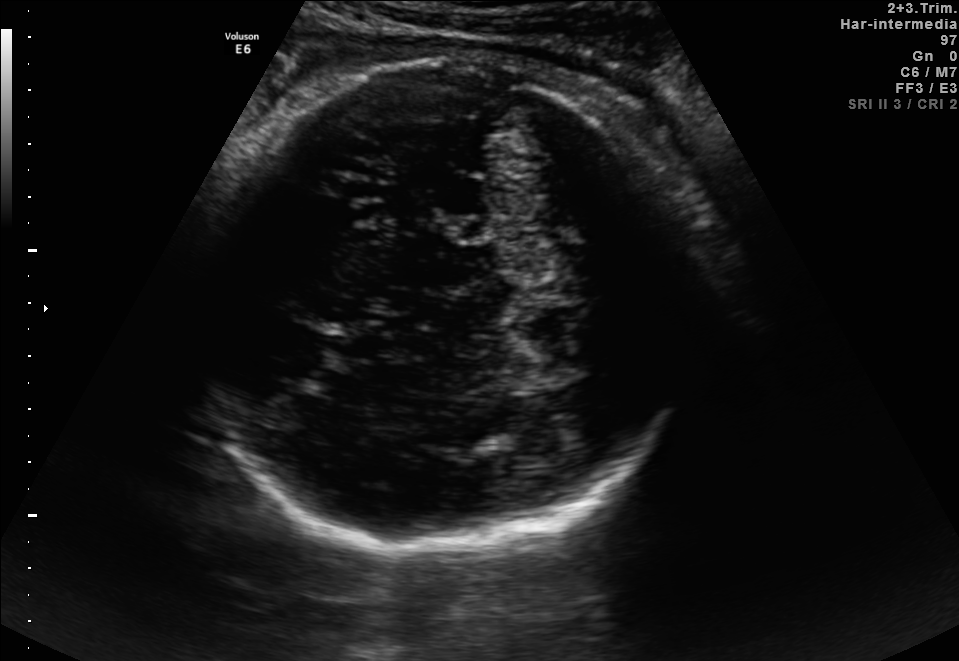
Fetal brain, trans-thalamic plane. Locate the fetal head.

Head: [198,57,701,558]